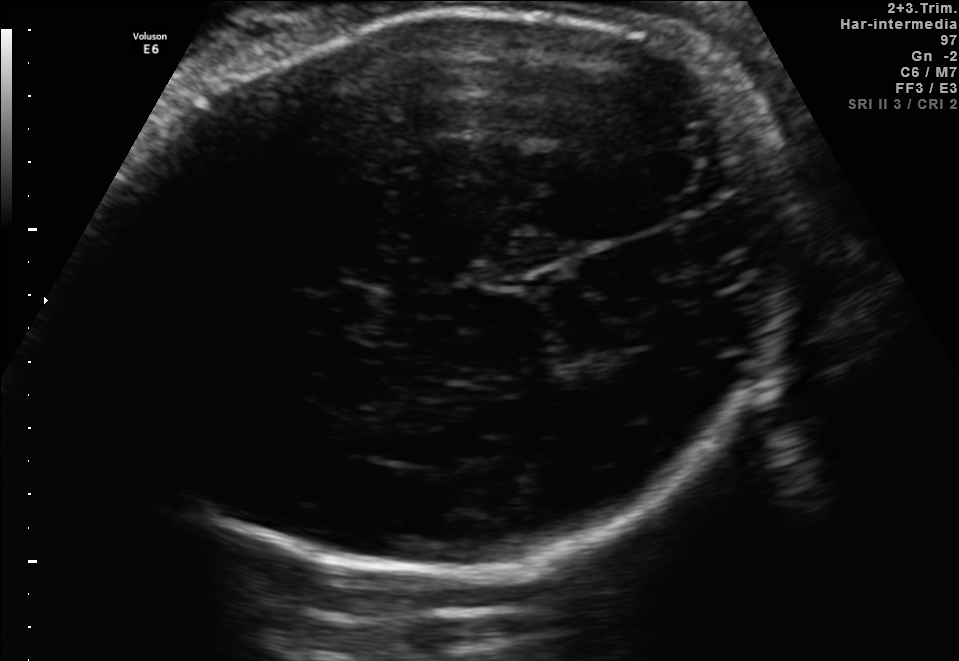
Fetal brain, trans-thalamic plane. Locate the fetal head and, if visible, the cavum septum pellucidum (CSP) and lateral ventricle (LV). Give bounding boxes as [x1,y1,x2,y2].

Head: [98,6,797,571]